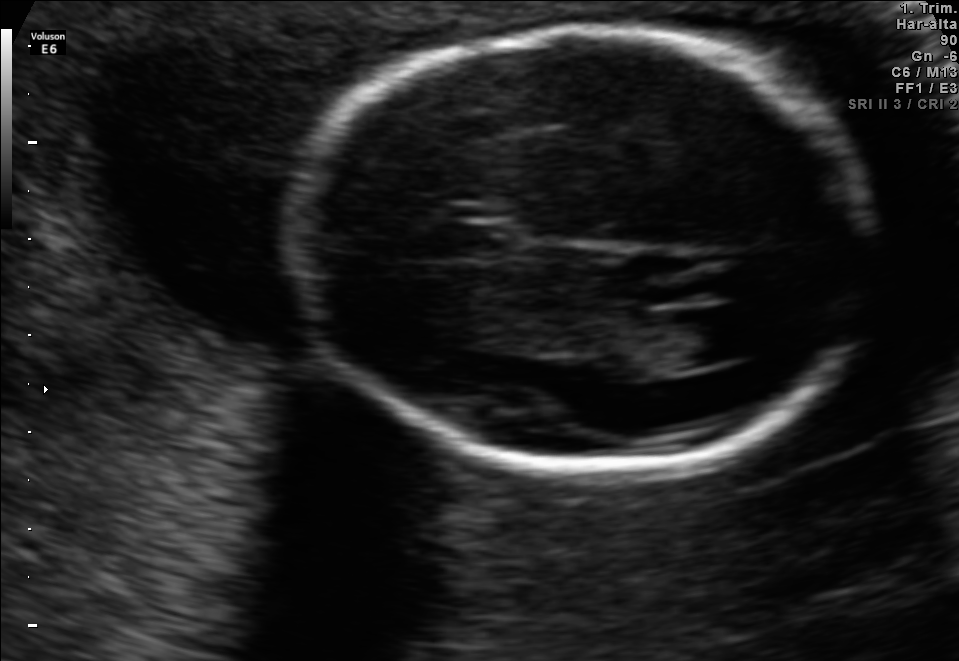
Fetal brain, trans-ventricular plane. Locate the fetal head.

Head: [281,23,888,476]